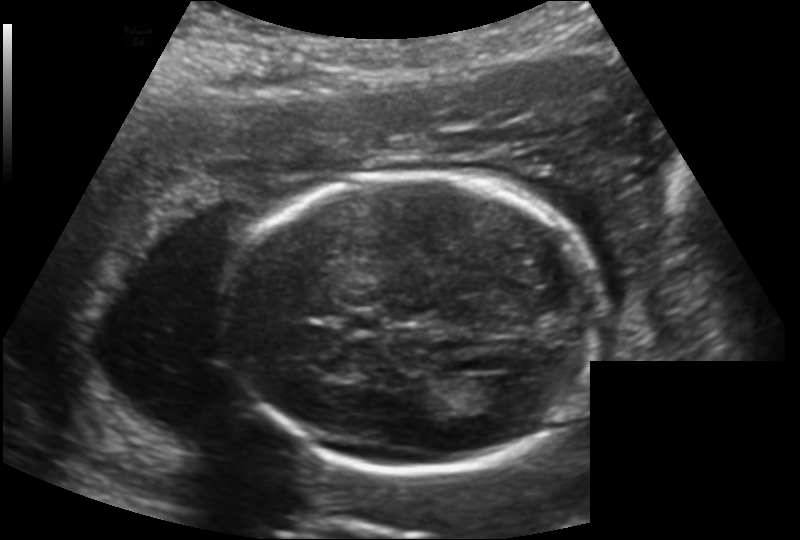
Fetal head ultrasound. Image width: 135.0 mm. Where is the fetal head?

Head bounding box: [229,175,599,471]